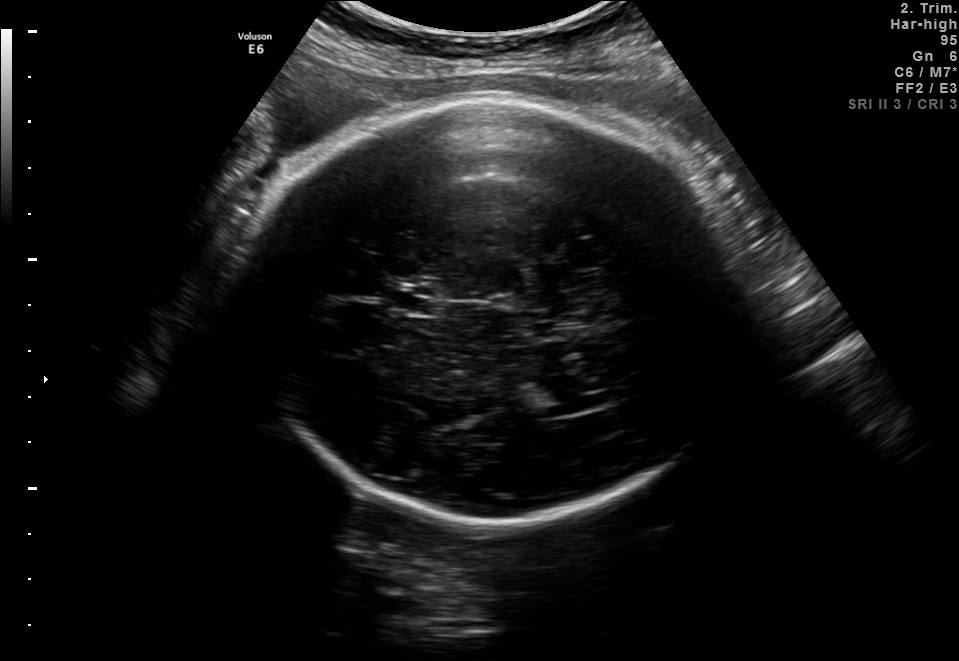
Fetal brain, trans-ventricular plane. Locate the cavum septum pellucidum.

CSP: [381,287,442,314]